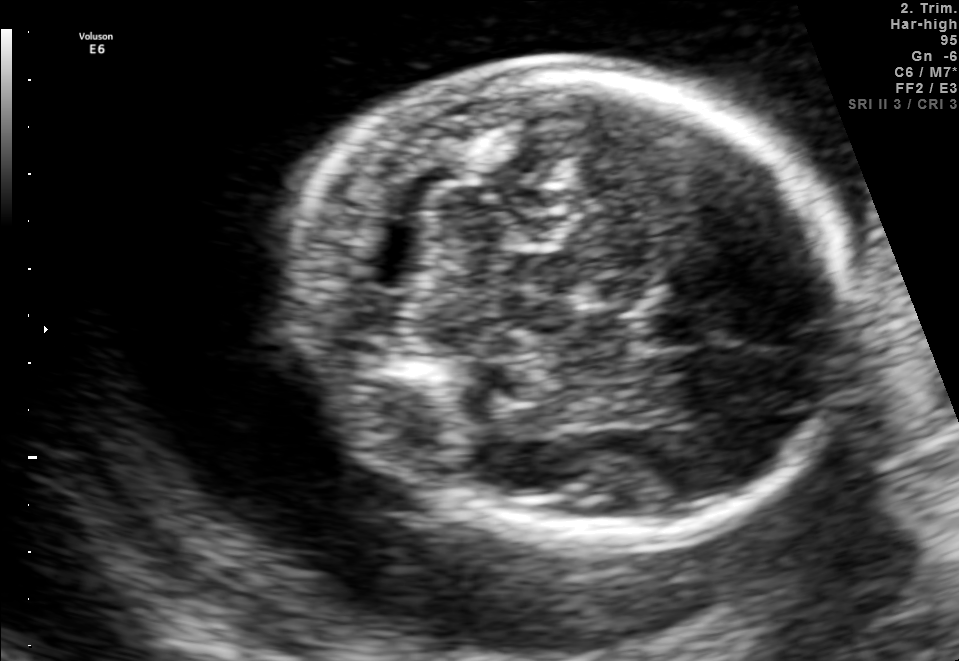
In this fetal brain, trans-cerebellum plane, give the bounding box of the cavum septum pellucidum.

[635,308,714,352]